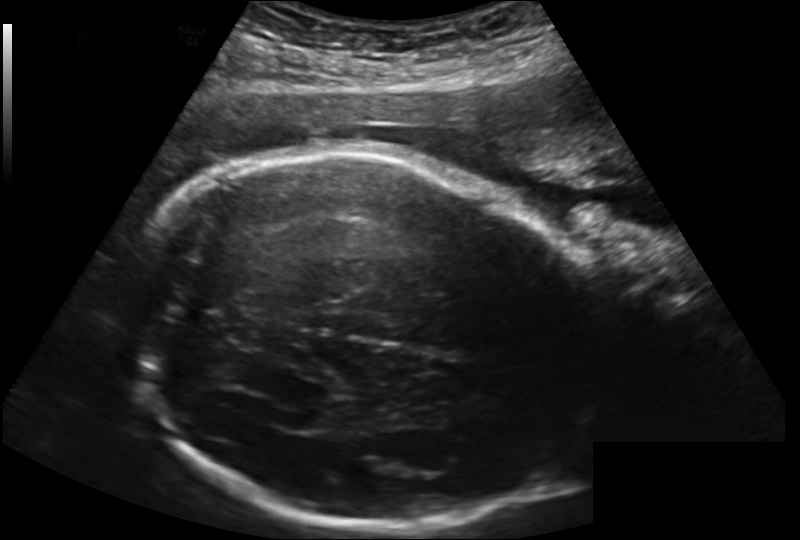
Fetal head ultrasound. Image width: 161.7 mm. Locate the fetal head and, if visible, the cavum septum pellucidum (CSP) and lateral ventricle (LV). Give bounding boxes as [x1,y1,x2,y2].

Head: [125,150,601,529]